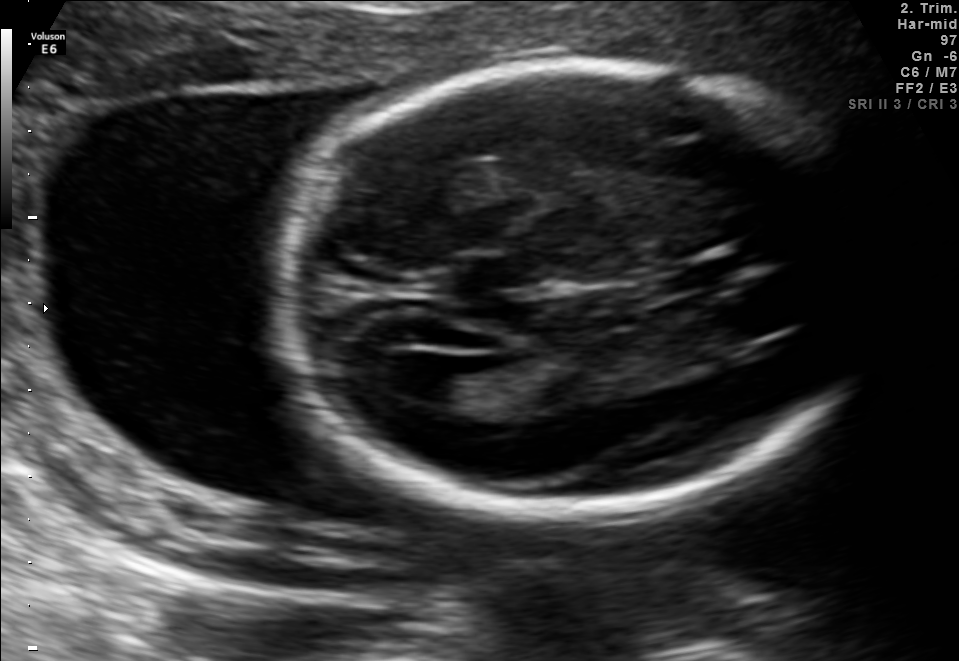
In this fetal brain, trans-ventricular plane, give bounding boxes for the head outline, cavum septum pellucidum (CSP), and lateral ventricle (LV), where visible.

Head: [264,53,891,526]
CSP: [663,256,735,295]
Lateral ventricle: [379,348,463,404]